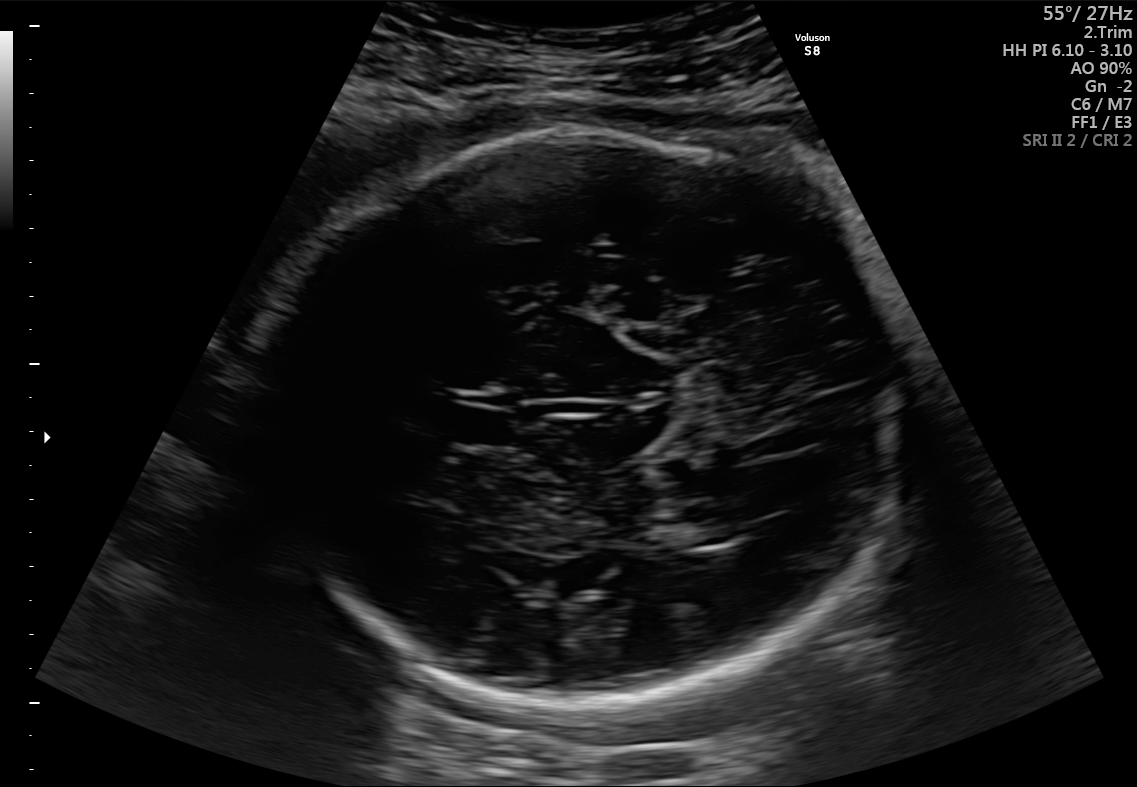
Fetal brain, trans-thalamic plane. Where is the cavum septum pellucidum?

CSP bounding box: [446,403,515,446]